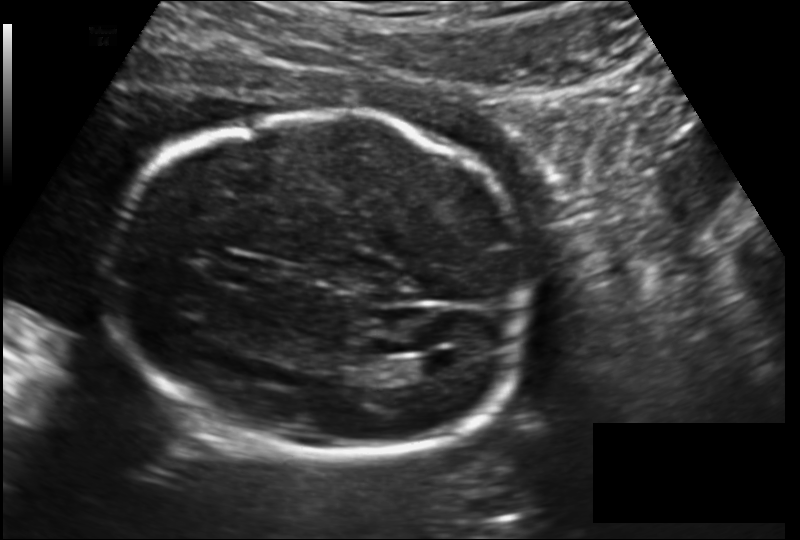
Fetal head ultrasound. Image width: 125.8 mm. Locate the lateral ventricle.

Lateral ventricle: [411,349,461,382]